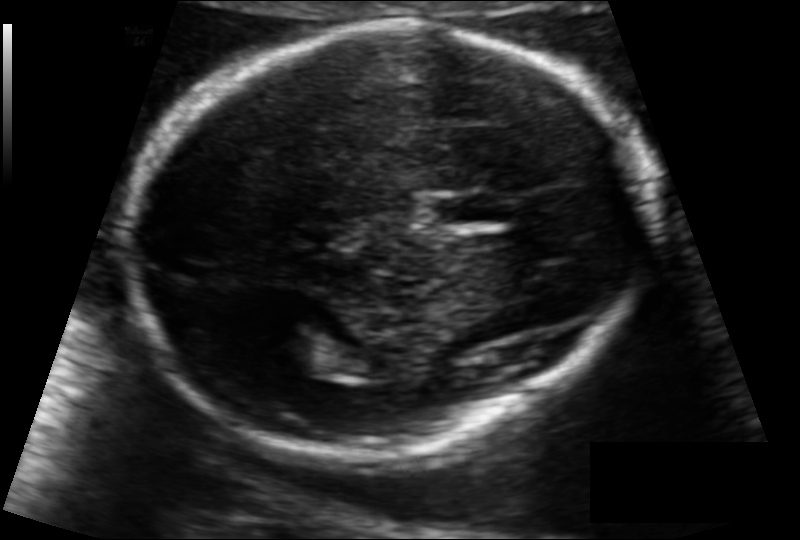
Fetal head ultrasound. Image width: 88.7 mm. Where is the lateral ventricle?

Lateral ventricle bounding box: [270,334,330,377]